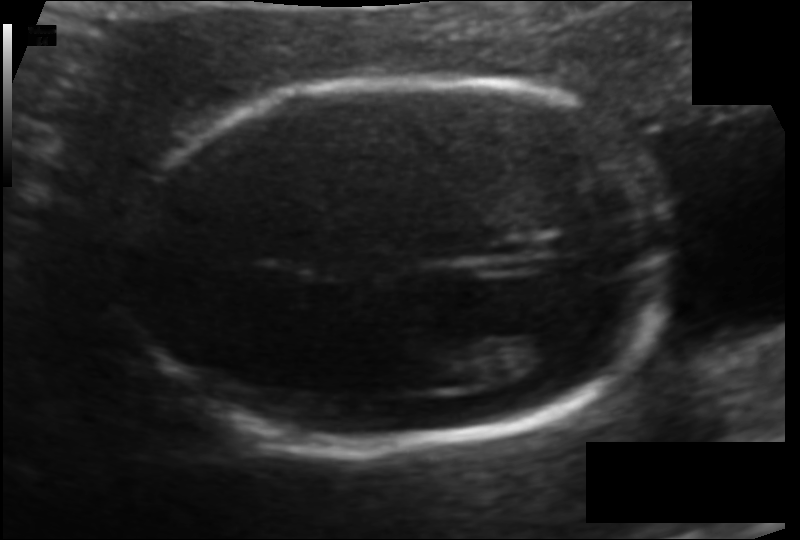
Fetal head ultrasound. Image width: 83.8 mm. Locate the fetal head.

Head: [126,73,677,446]